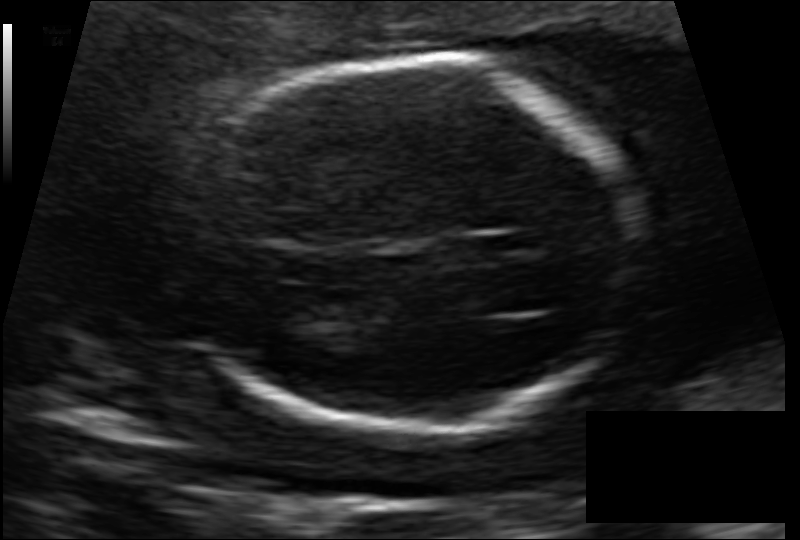
Fetal head ultrasound. Image width: 103.2 mm. Give [x1,y1,x2,y2] bounding boxes for each visible structure among: fetal head, CSP, LV.

Head: [191,57,636,439]